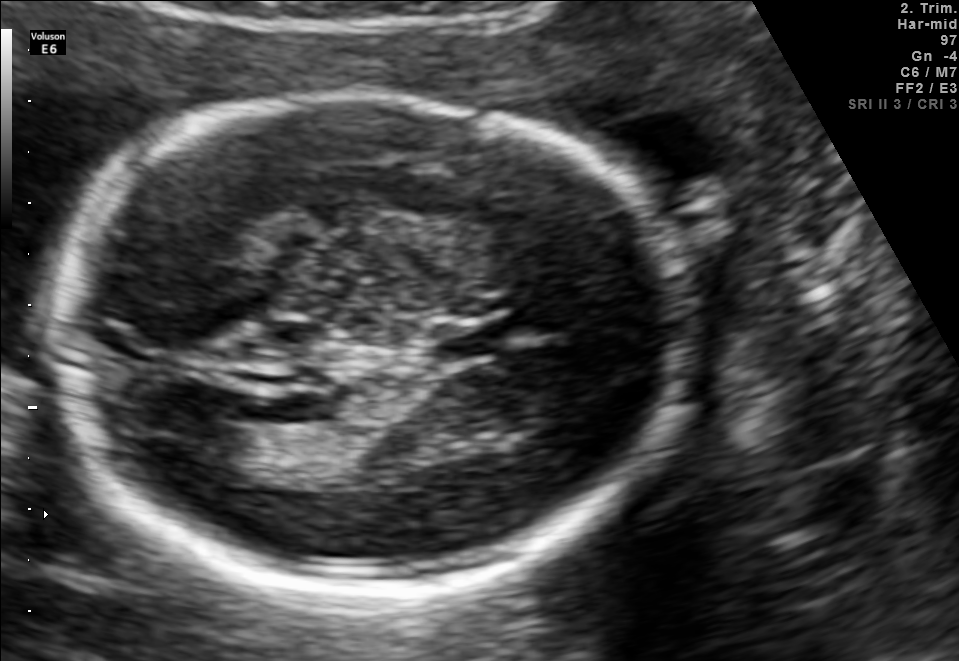
In this fetal brain, trans-thalamic plane, give the bounding box of the fetal head.

[58,95,681,592]